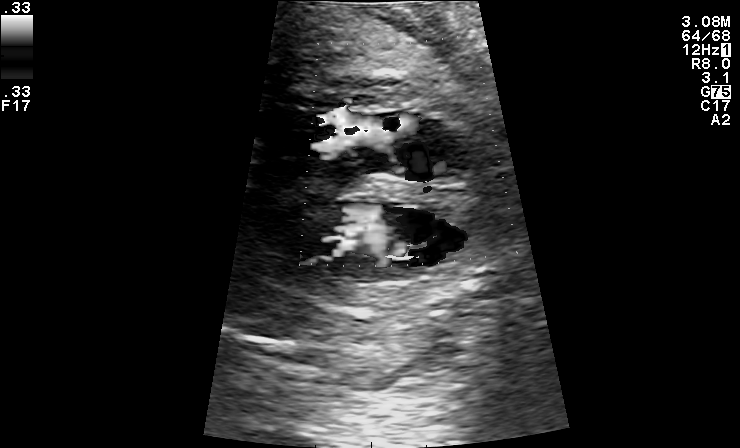
This is a 2D ultrasound frame. Does it show fetal abdomen, fetal brain, fetal femur, fetal thorax, maternal cervix, or other? If it's fetal brain and one of the three standard brain planes (trans-thalamic, trans-cerebellum, trans-ventricular), name which.

Other